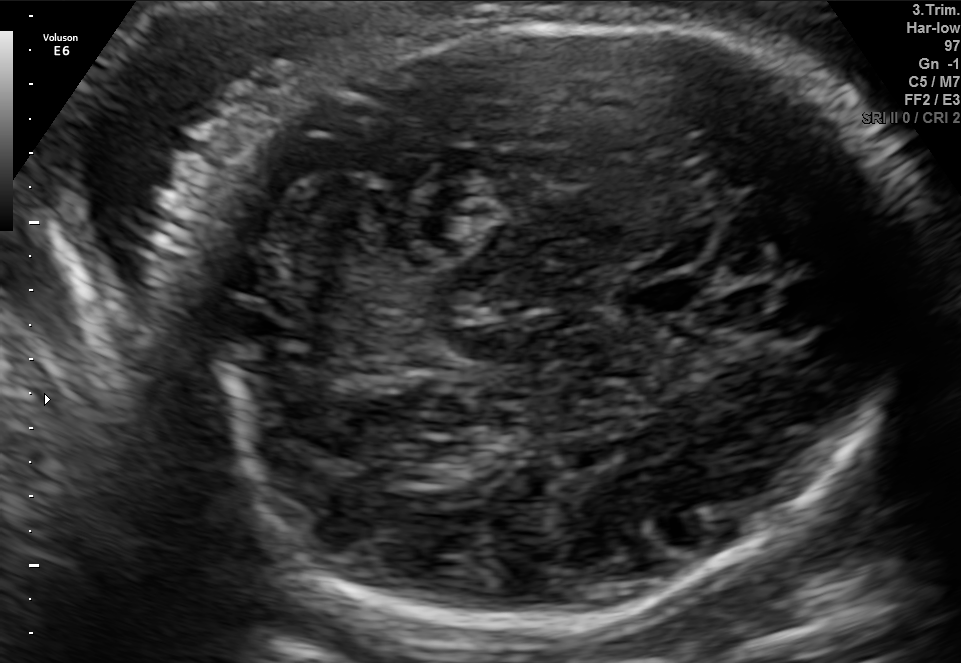
Fetal brain, trans-cerebellum plane. Locate the cavum septum pellucidum.

CSP: [617,262,712,329]